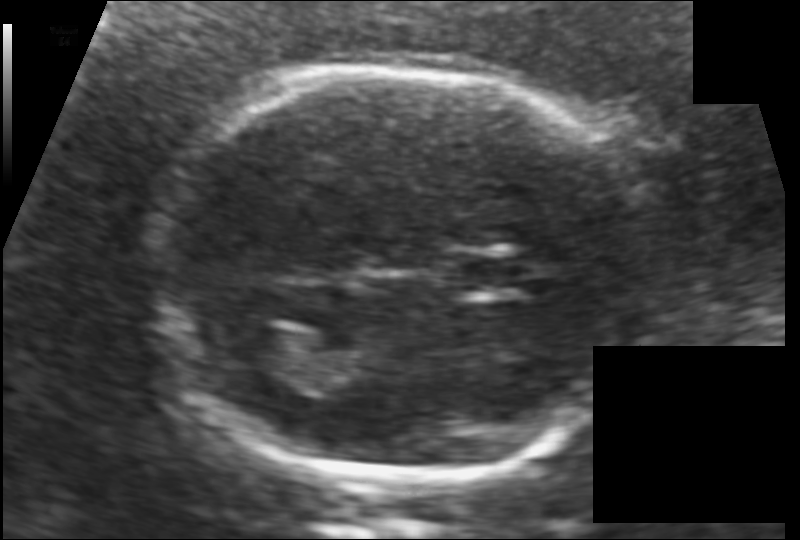
Fetal head ultrasound. Image width: 94.0 mm. Where is the fetal head?

Head bounding box: [153,65,646,486]